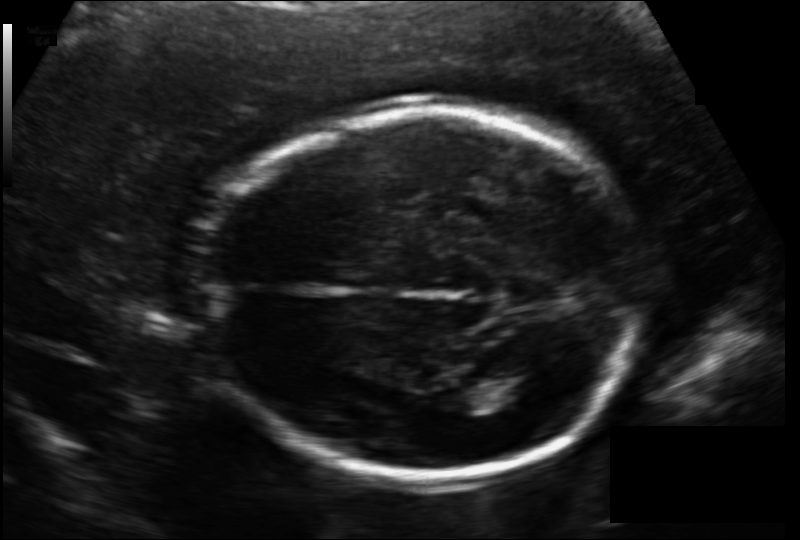
In this fetal head ultrasound, give bounding boxes for the head outline, cavum septum pellucidum (CSP), and lateral ventricle (LV), where visible. Image width: 106.6 mm.

Head: [203,107,644,480]
Lateral ventricle: [469,360,541,410]